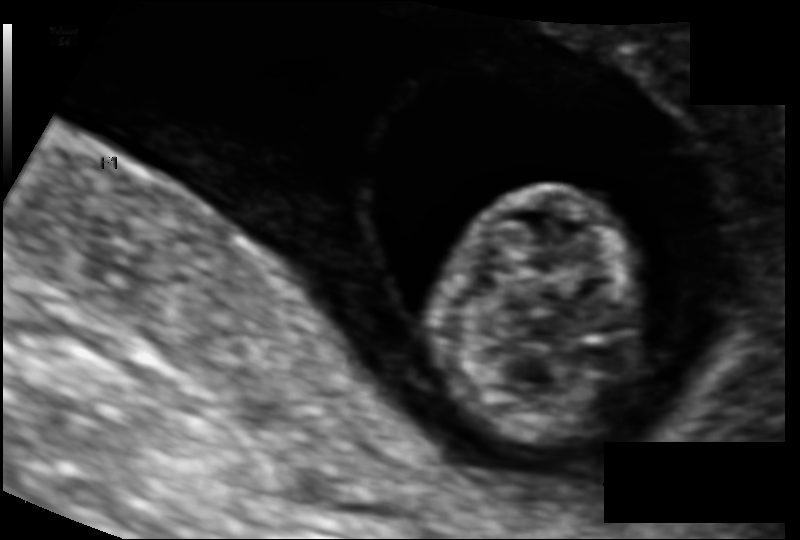
Fetal head ultrasound. Image width: 75.4 mm. Where is the fetal head?

Head bounding box: [435,185,643,444]